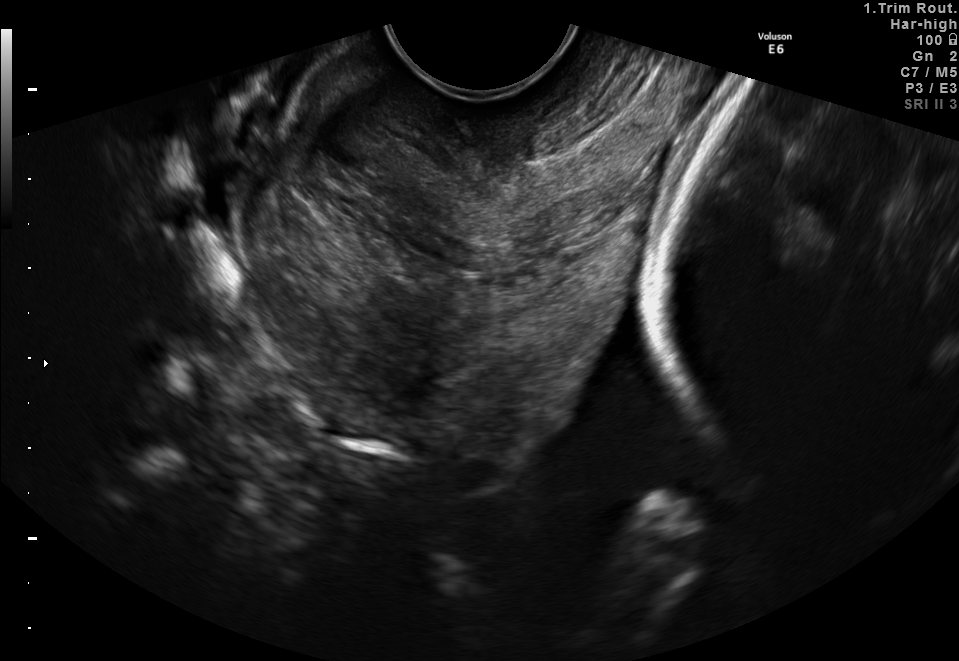
Identify the standard plane in this ultrasound image: fetal abdomen, fetal brain, fetal femur, fetal thorax, maternal cervix, or other. If it's fetal brain and one of the three standard brain planes (trans-thalamic, trans-cerebellum, trans-ventricular), name which.

Maternal cervix